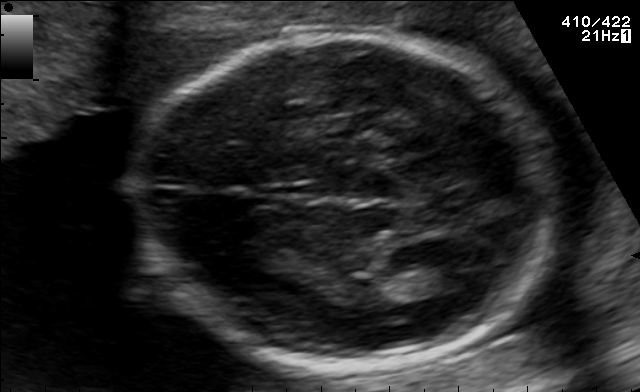
In this fetal brain, trans-thalamic plane, give bounding boxes for the head outline, cavum septum pellucidum (CSP), and lateral ventricle (LV), where visible.

Head: [135,34,557,365]
Lateral ventricle: [415,247,494,299]